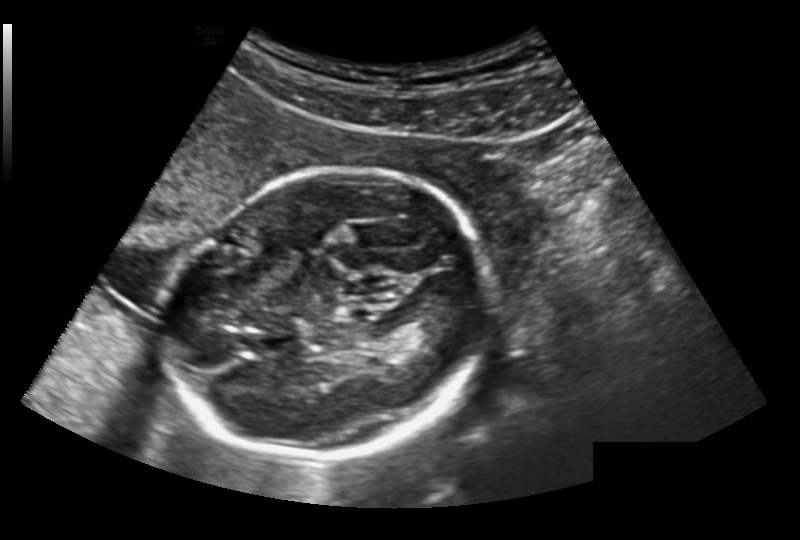
In this fetal head ultrasound, give the bounding box of the fetal head. Image width: 152.5 mm.

[174,167,485,462]